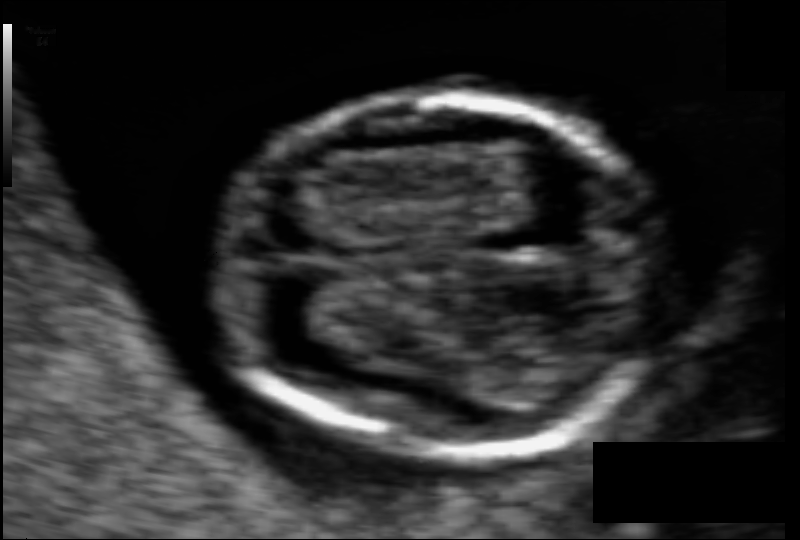
Estimate the fetal head circumference from this 2D ultrasound. Image width: 44.9 mm.

Head circumference: 73.0 mm.